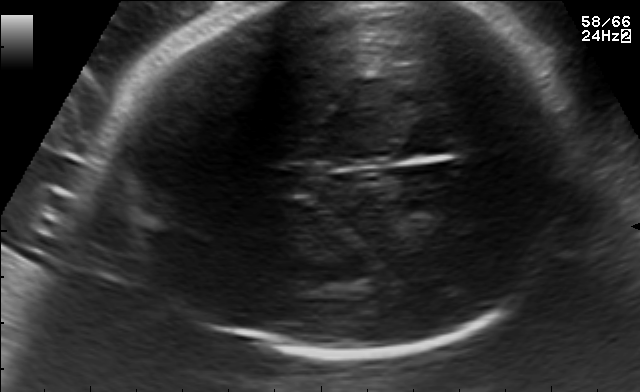
Fetal brain, trans-thalamic plane. Locate the fetal head and, if visible, the cavum septum pellucidum (CSP) and lateral ventricle (LV). Give bounding boxes as [x1,y1,x2,y2].

Head: [95,3,583,358]
CSP: [261,166,320,193]